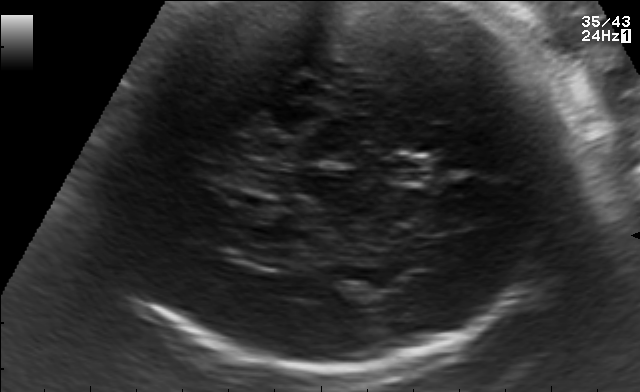
In this fetal brain, trans-thalamic plane, give bounding boxes for the cavum septum pellucidum (CSP) and lateral ventricle (LV), where visible.

CSP: [386,158,431,182]